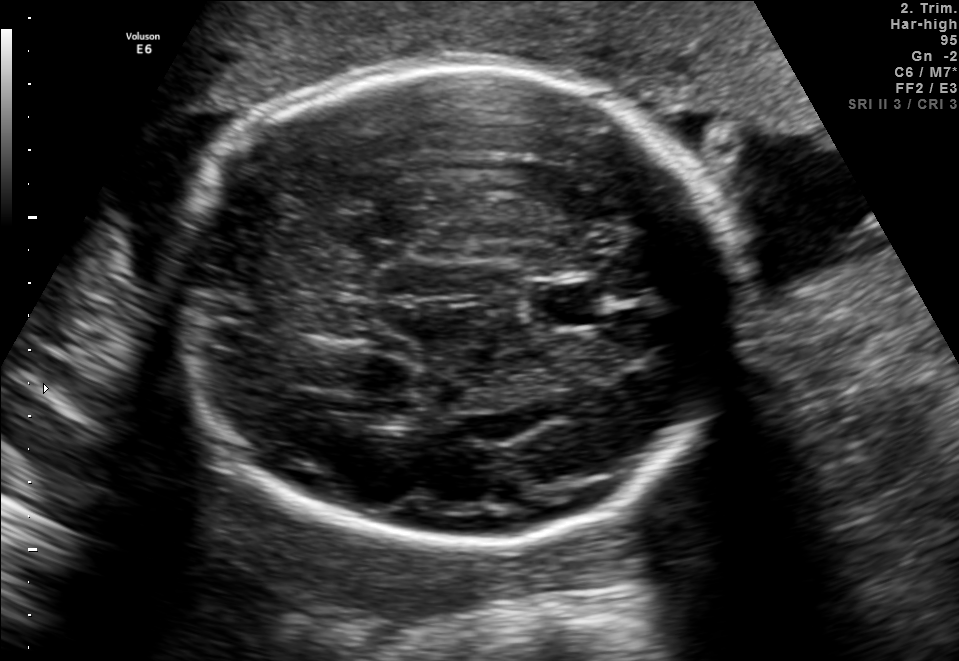
In this fetal brain, trans-thalamic plane, give the bounding box of the lateral ventricle.

[351,397,422,428]